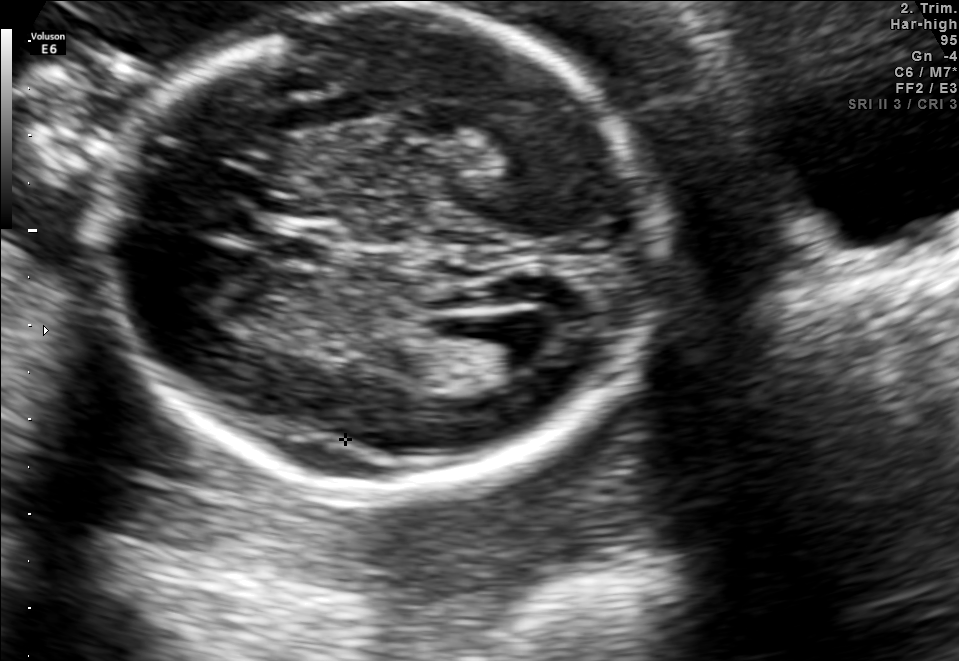
Fetal brain, trans-ventricular plane. Where is the lateral ventricle?

Lateral ventricle bounding box: [465,300,565,382]